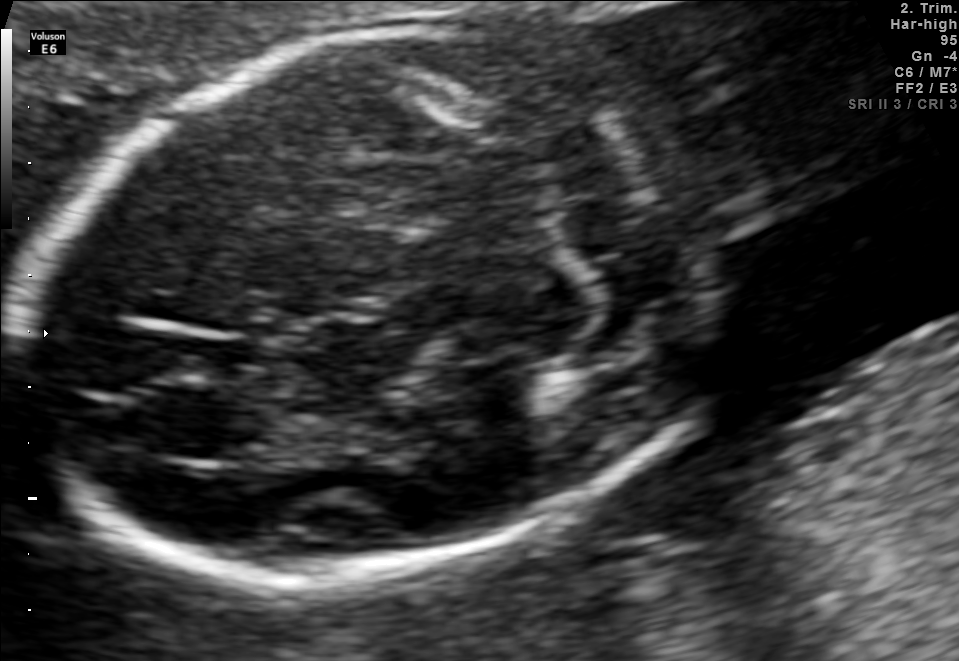
In this fetal brain, trans-cerebellum plane, give the bounding box of the fetal head.

[24,24,723,581]